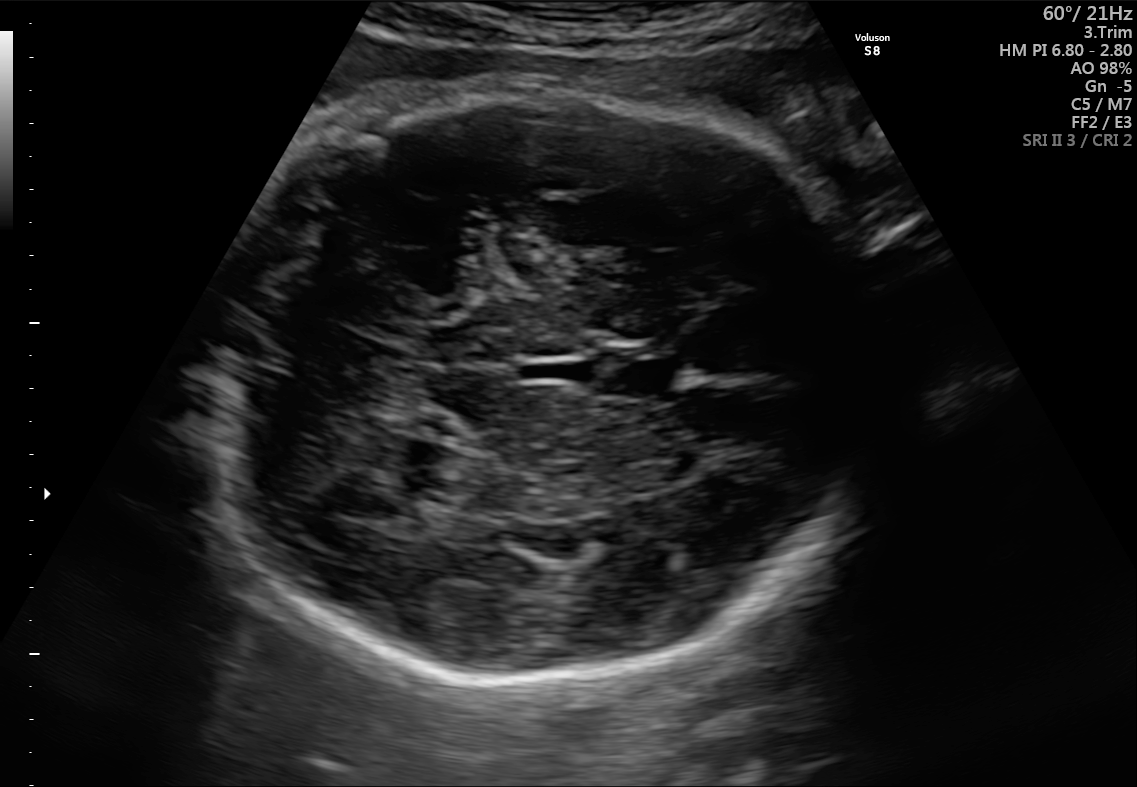
Fetal brain, trans-cerebellum plane. Where is the fetal head?

Head bounding box: [207,89,877,681]